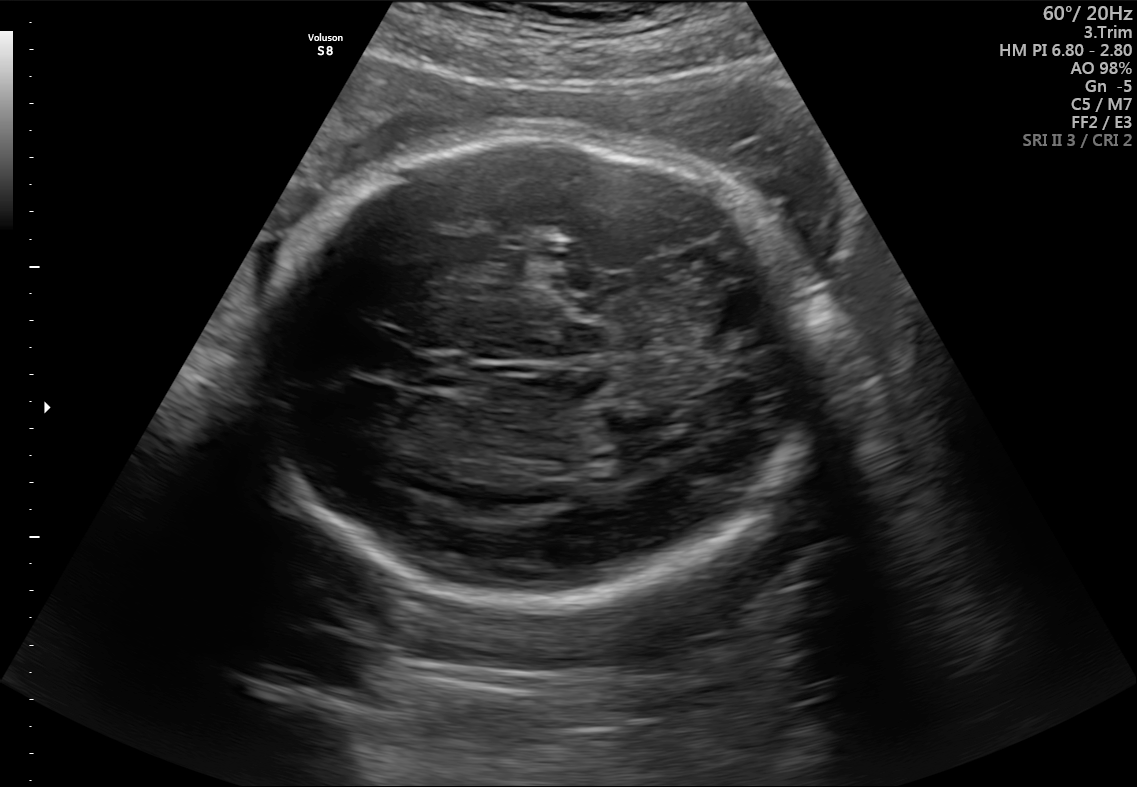
In this fetal brain, trans-thalamic plane, give the bounding box of the cavum septum pellucidum.

[398,351,458,394]